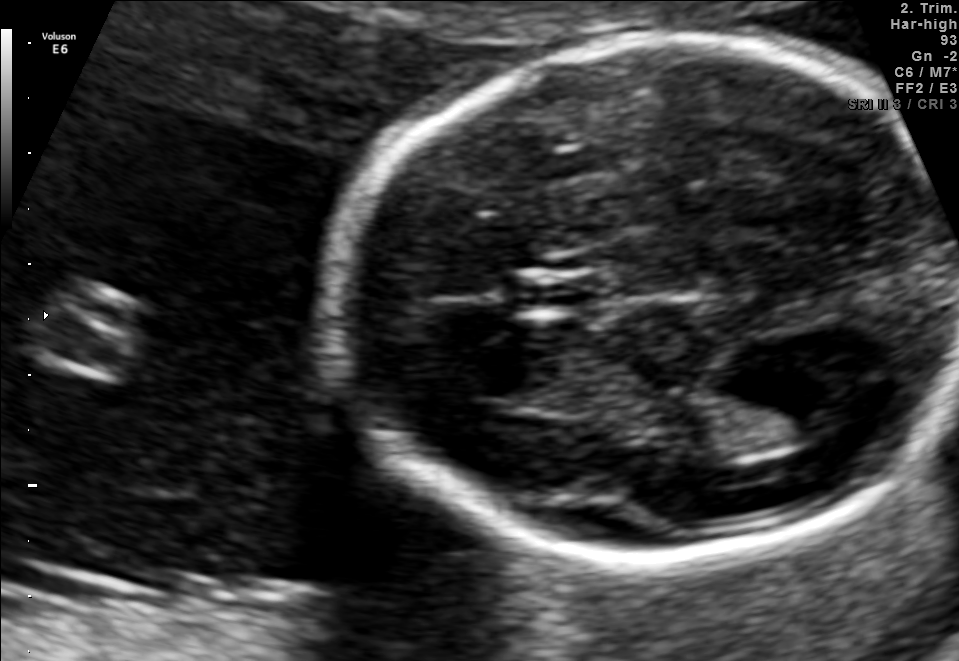
Fetal brain, trans-thalamic plane. Locate the cavum septum pellucidum.

CSP: [512,273,602,311]